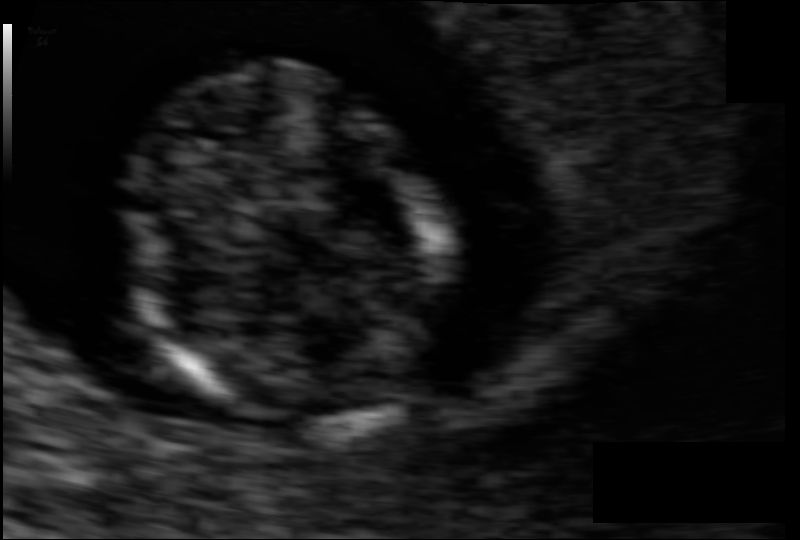
From this fetal ultrasound, estimate the head circumference (image width 51.3 mm).

Head circumference: 72.0 mm.